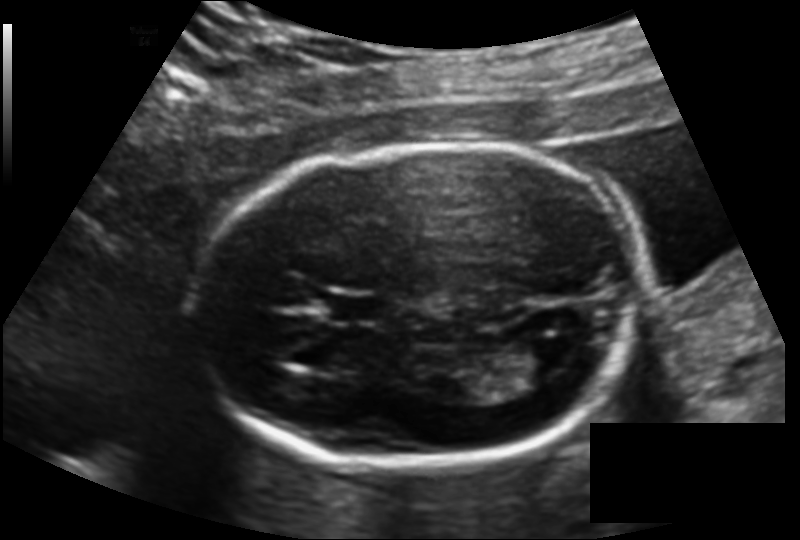
Fetal head ultrasound. Image width: 109.3 mm. Where is the fetal head?

Head bounding box: [188,145,644,466]